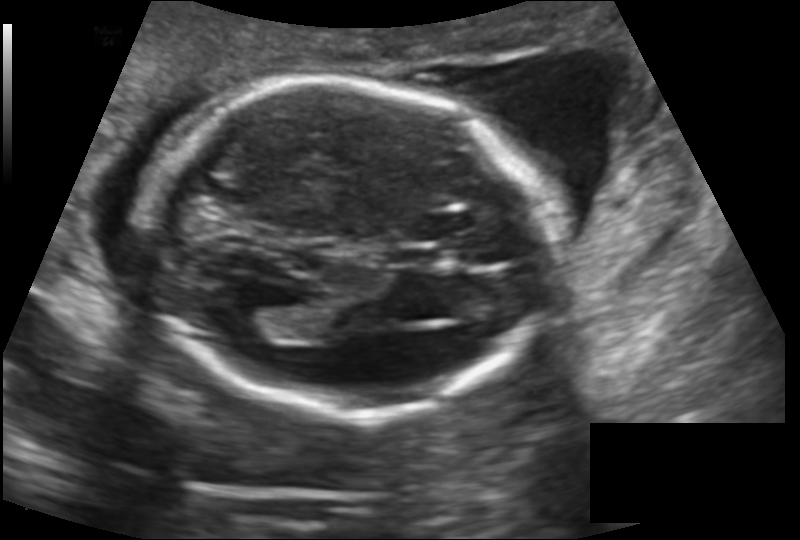
Fetal head ultrasound. Image width: 116.4 mm. Locate the fetal head and, if visible, the cavum septum pellucidum (CSP) and lateral ventricle (LV). Give bounding boxes as [x1,y1,x2,y2].

Head: [141,79,549,413]
CSP: [392,247,446,268]
Lateral ventricle: [229,306,285,340]